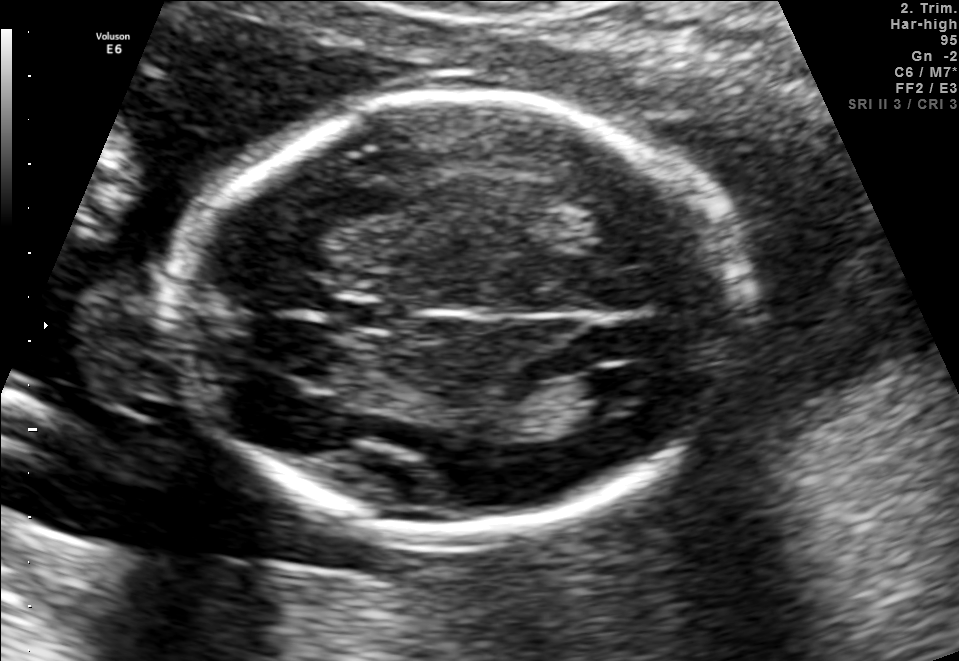
Fetal brain, trans-ventricular plane. Where is the fetal head?

Head bounding box: [167,85,762,546]